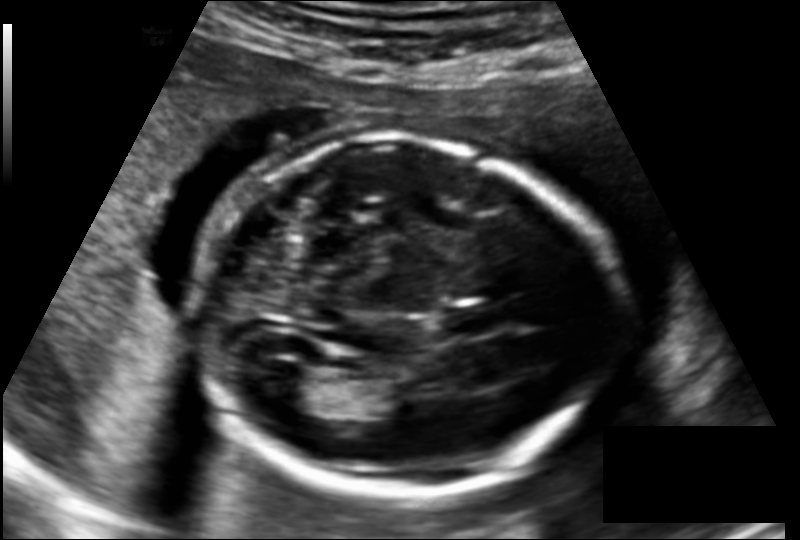
Fetal head ultrasound. Image width: 115.9 mm. Locate the cavum septum pellucidum.

CSP: [439,302,504,341]